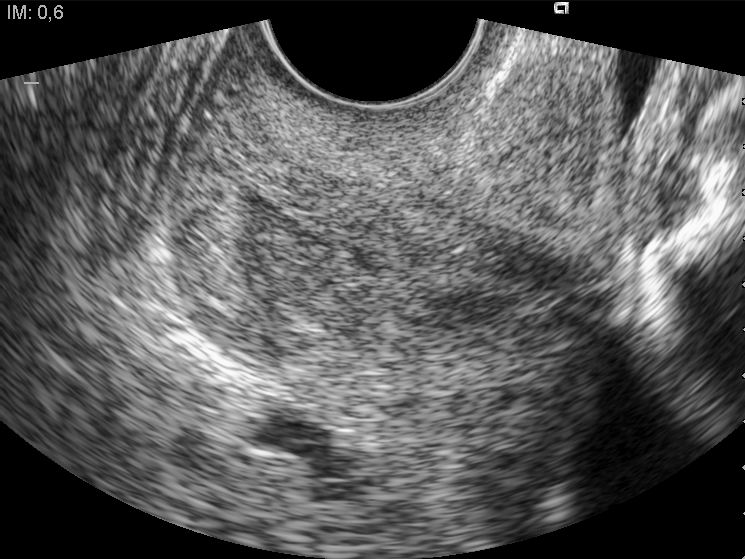
Identify the standard plane in this ultrasound image: fetal abdomen, fetal brain, fetal femur, fetal thorax, maternal cervix, or other. If it's fetal brain and one of the three standard brain planes (trans-thalamic, trans-cerebellum, trans-ventricular), name which.

Maternal cervix